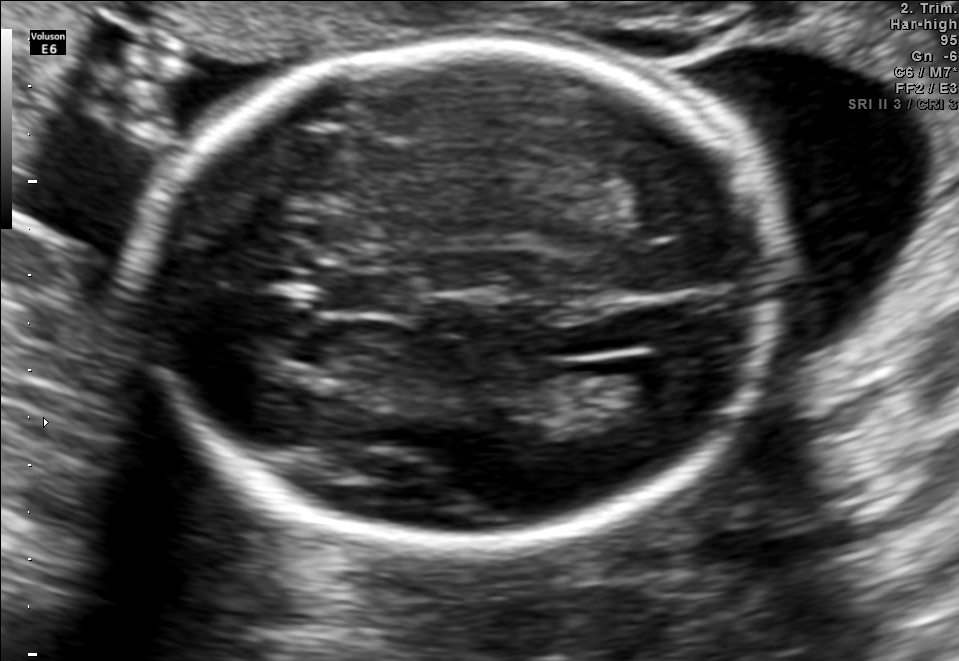
In this fetal brain, trans-ventricular plane, give bounding boxes for the head outline, cavum septum pellucidum (CSP), and lateral ventricle (LV), where visible.

Head: [127,35,798,562]
CSP: [322,269,414,317]
Lateral ventricle: [618,355,708,414]